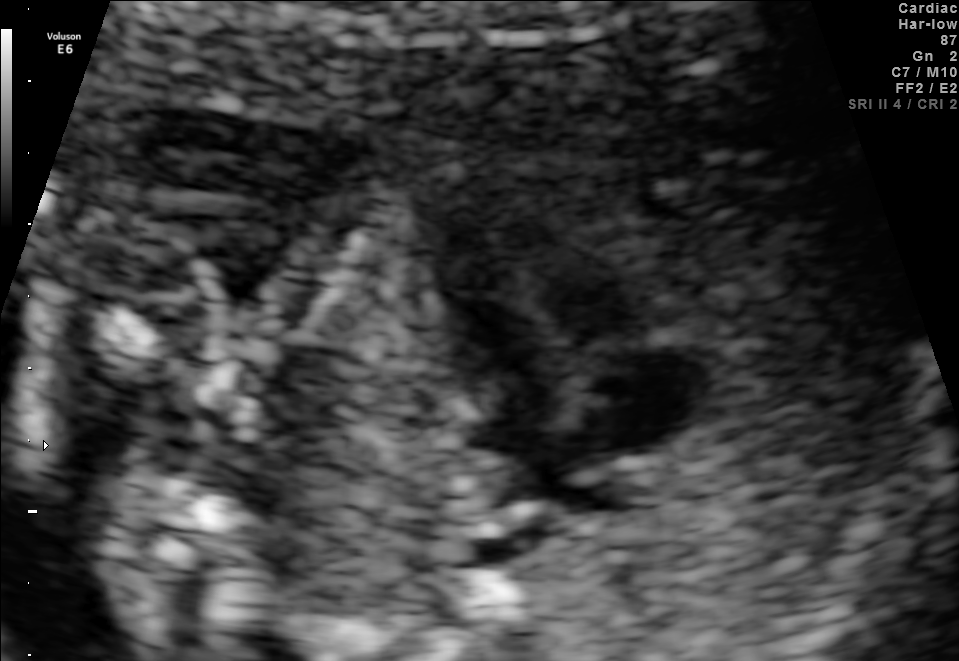
Identify the standard plane in this ultrasound image: fetal abdomen, fetal brain, fetal femur, fetal thorax, maternal cervix, or other. If it's fetal brain and one of the three standard brain planes (trans-thalamic, trans-cerebellum, trans-ventricular), name which.

Fetal thorax